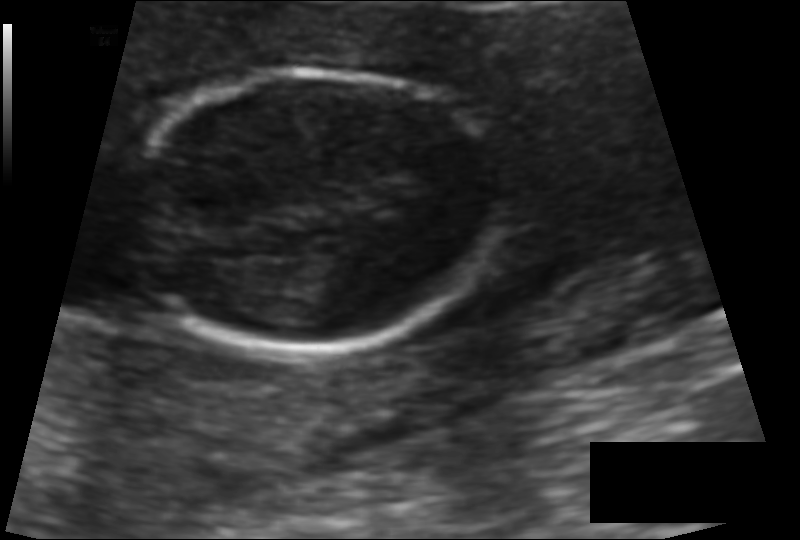
In this fetal head ultrasound, give the bounding box of the fetal head. Image width: 75.9 mm.

[132,72,496,355]